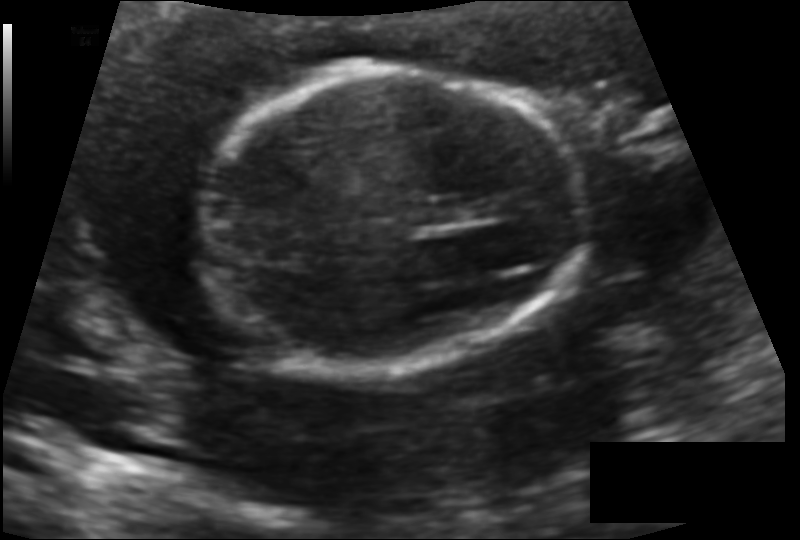
Fetal head ultrasound. Image width: 90.0 mm. Locate the fetal head.

Head: [207,71,580,364]